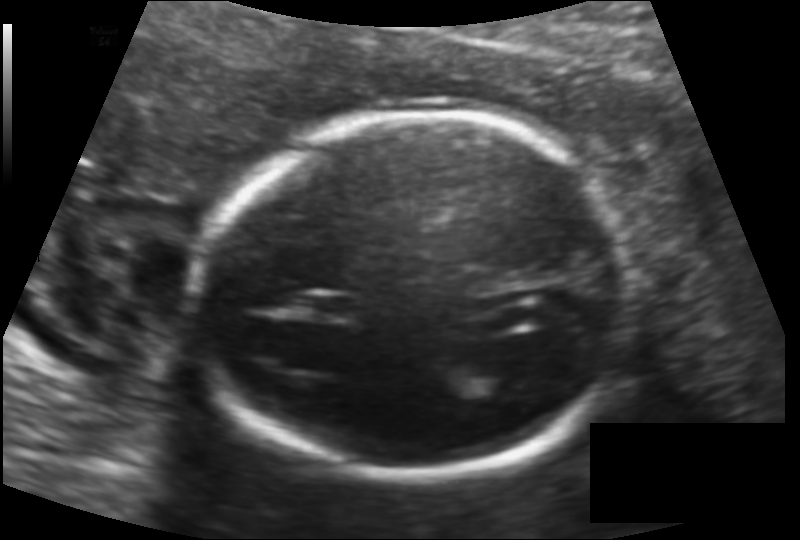
Fetal head ultrasound. Image width: 104.4 mm. Where is the fetal head?

Head bounding box: [198,115,631,474]